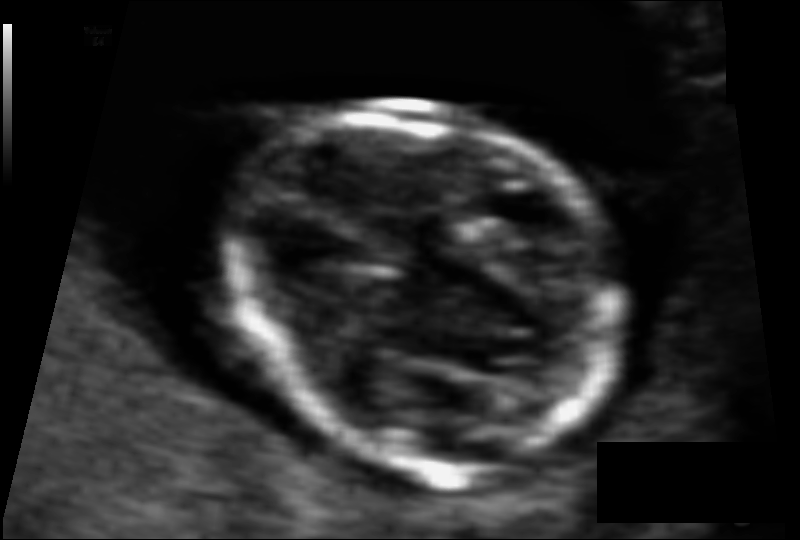
What is the fetal head circumference? Image width is 50.5 mm.

75.2 mm